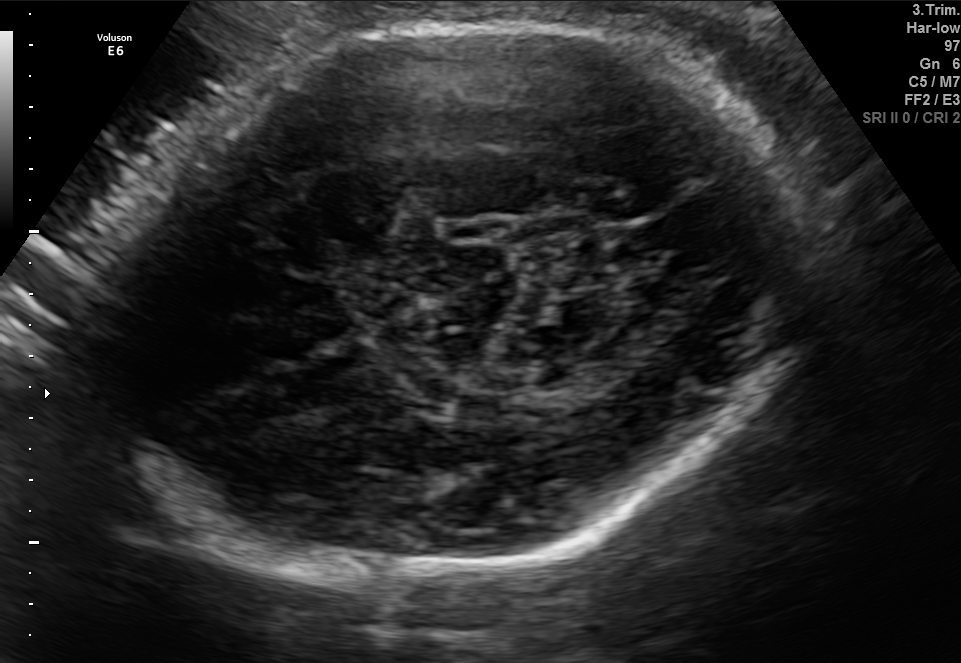
Fetal brain, trans-thalamic plane. Locate the fetal head.

Head: [87,13,818,588]